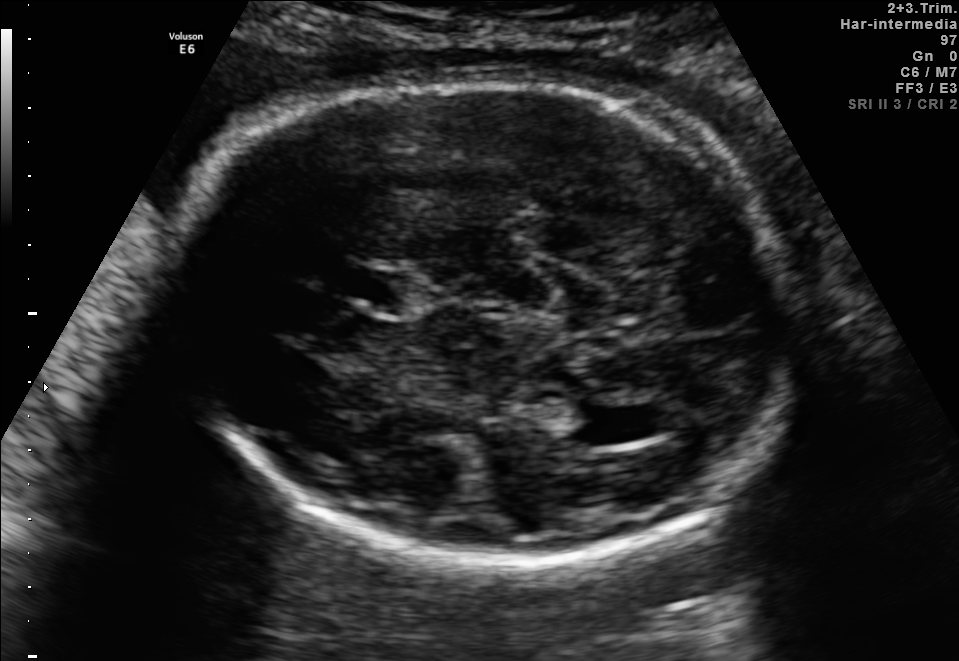
In this fetal brain, trans-ventricular plane, give bounding boxes for the head outline, cavum septum pellucidum (CSP), and lateral ventricle (LV), where visible.

Head: [159,71,814,570]
CSP: [350,267,405,307]
Lateral ventricle: [546,402,625,446]